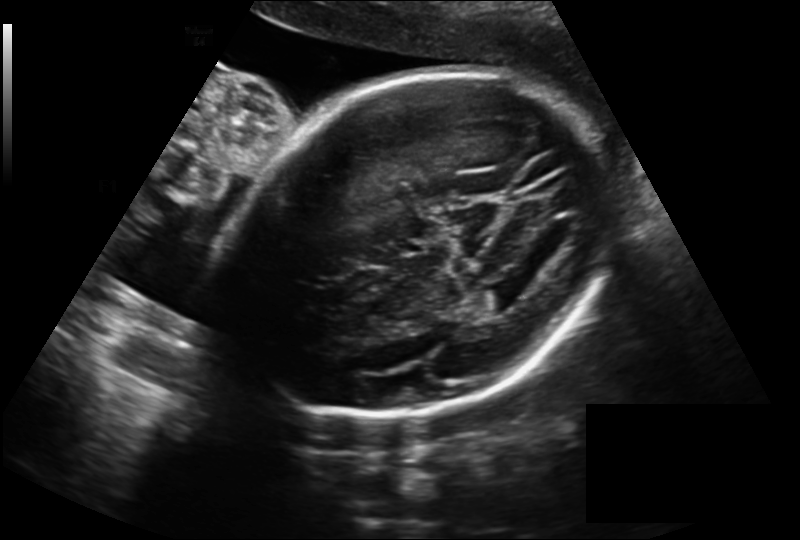
What is the fetal head circumference? Image width is 179.9 mm.

260.6 mm